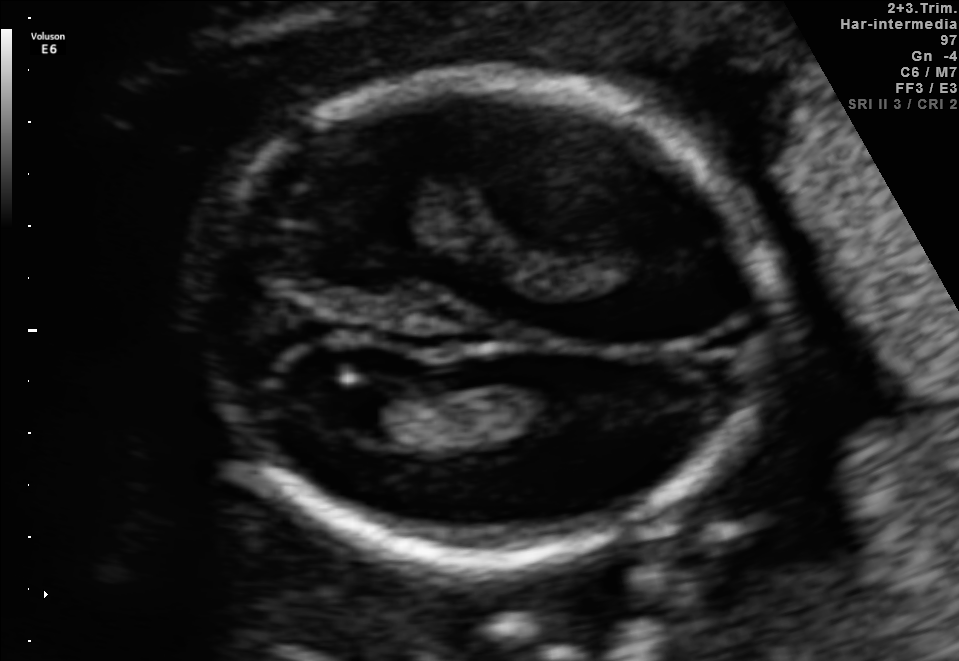
In this fetal brain, trans-ventricular plane, give bounding boxes for the head outline, cavum septum pellucidum (CSP), and lateral ventricle (LV), where visible.

Head: [176,66,793,575]
Lateral ventricle: [303,377,401,442]